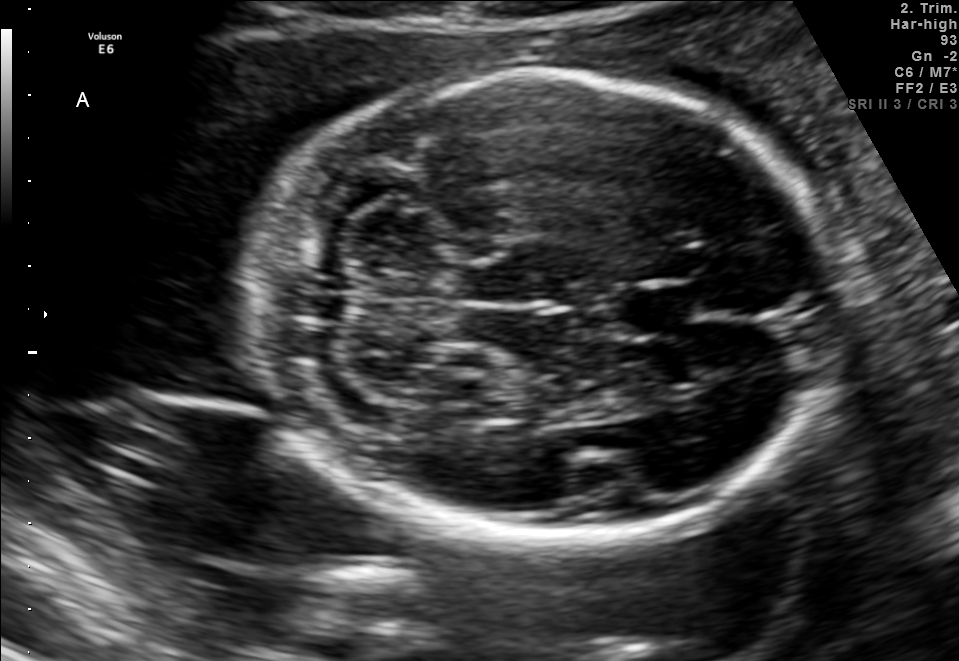
Fetal brain, trans-cerebellum plane. Locate the cavum septum pellucidum.

CSP: [615,279,697,340]